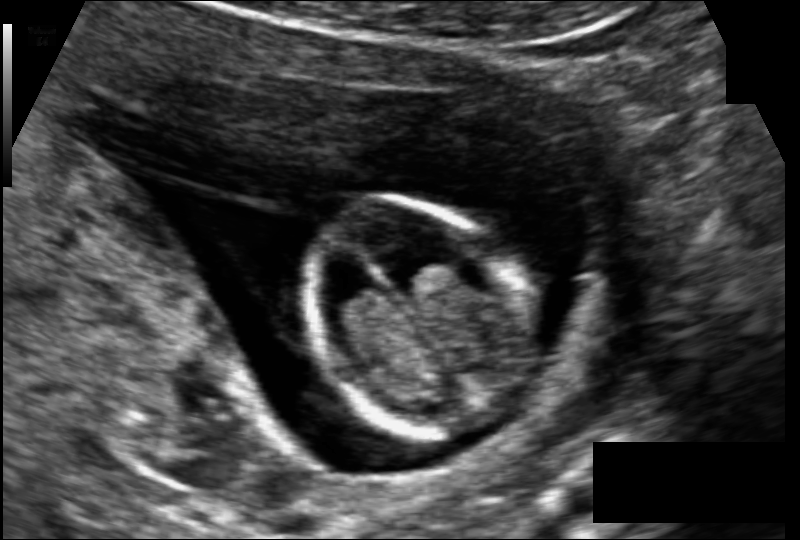
What is the fetal head circumference? Image width is 81.3 mm.

76.6 mm